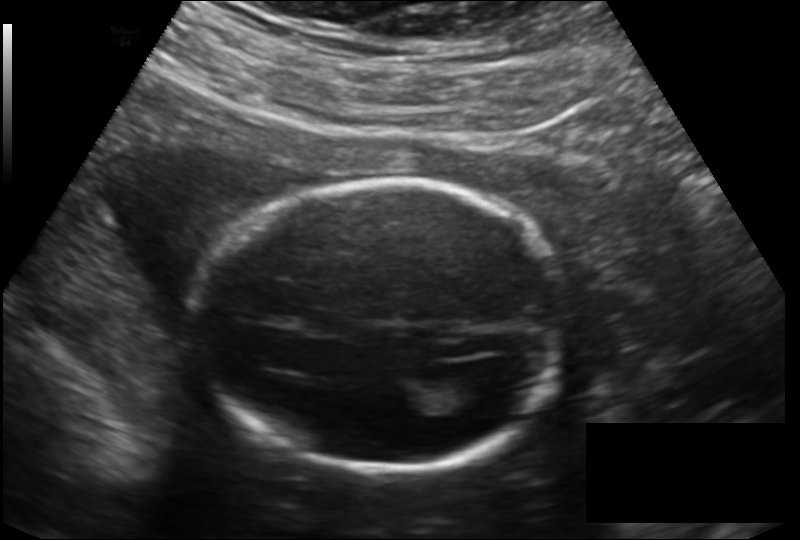
Fetal head ultrasound. Image width: 133.1 mm. Where is the fetal head?

Head bounding box: [200,181,565,473]